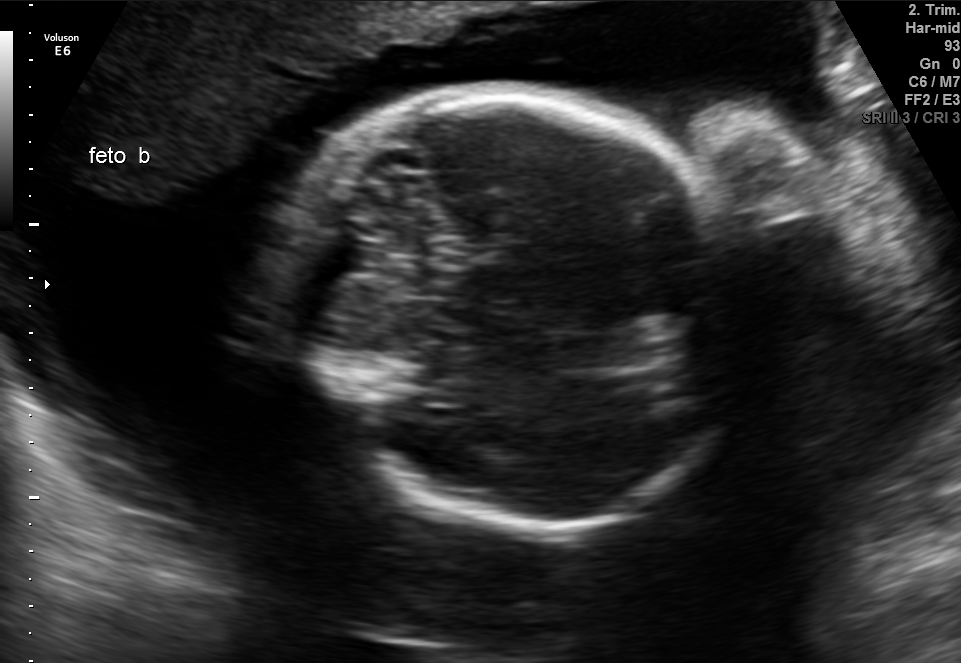
In this fetal brain, trans-cerebellum plane, give bounding boxes for the head outline, cavum septum pellucidum (CSP), and lateral ventricle (LV), where visible.

Head: [286,88,750,527]